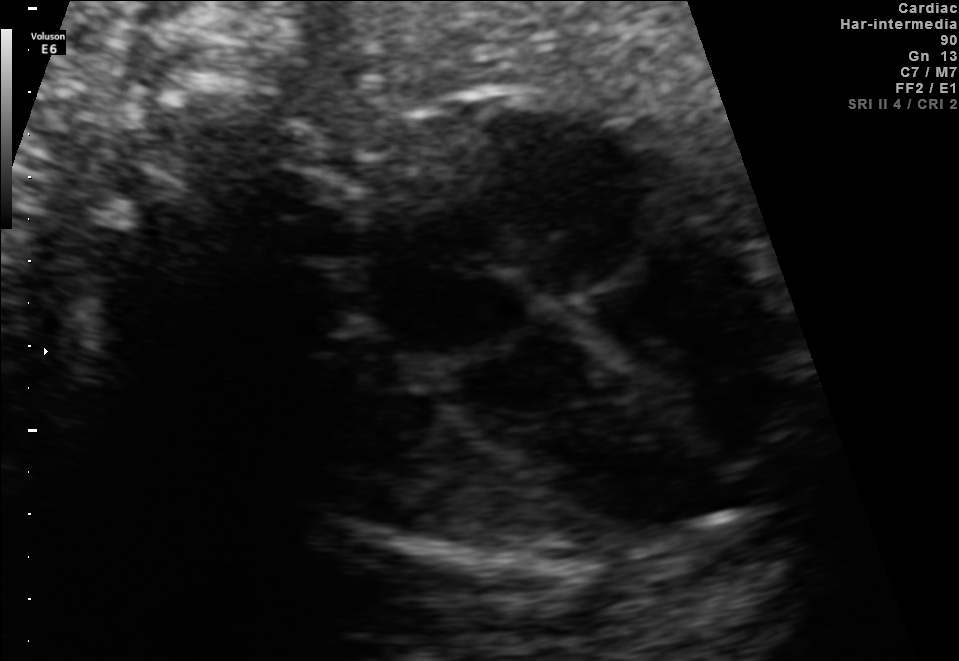
This is a 2D ultrasound frame. Does it show fetal abdomen, fetal brain, fetal femur, fetal thorax, maternal cervix, or other? If it's fetal brain and one of the three standard brain planes (trans-thalamic, trans-cerebellum, trans-ventricular), name which.

Fetal thorax